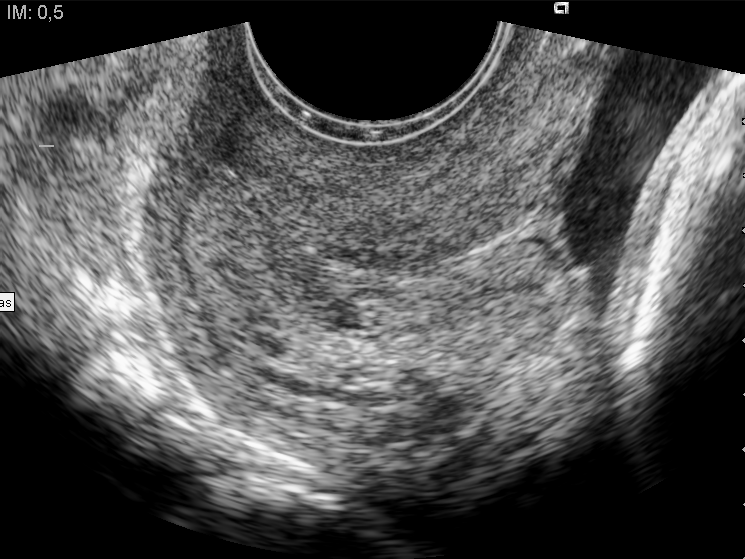
This is a 2D ultrasound frame. Does it show fetal abdomen, fetal brain, fetal femur, fetal thorax, maternal cervix, or other? If it's fetal brain and one of the three standard brain planes (trans-thalamic, trans-cerebellum, trans-ventricular), name which.

Maternal cervix